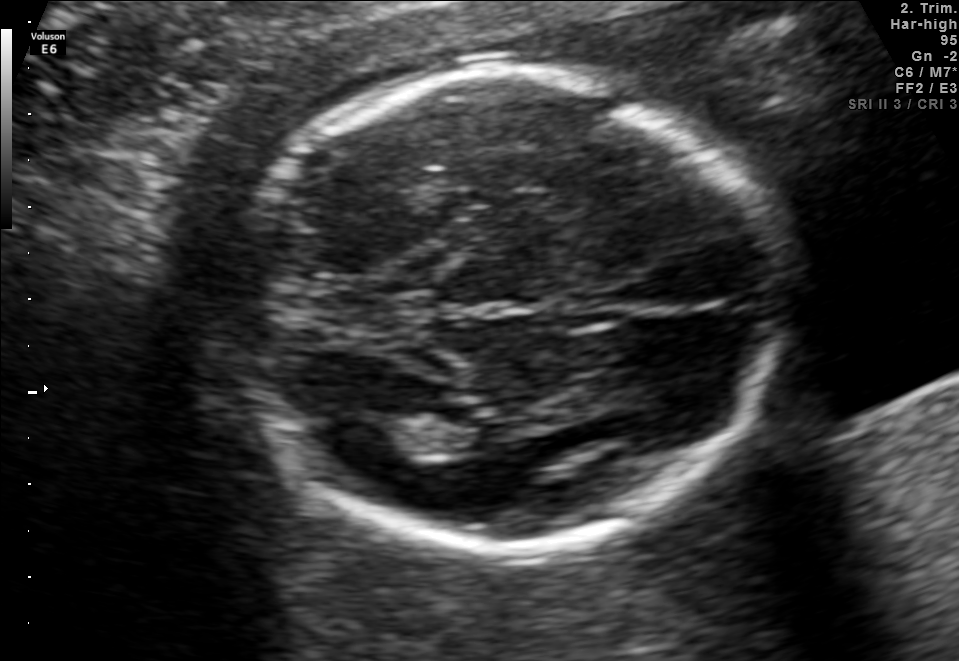
Fetal brain, trans-thalamic plane. Where is the fetal head?

Head bounding box: [228,70,779,541]